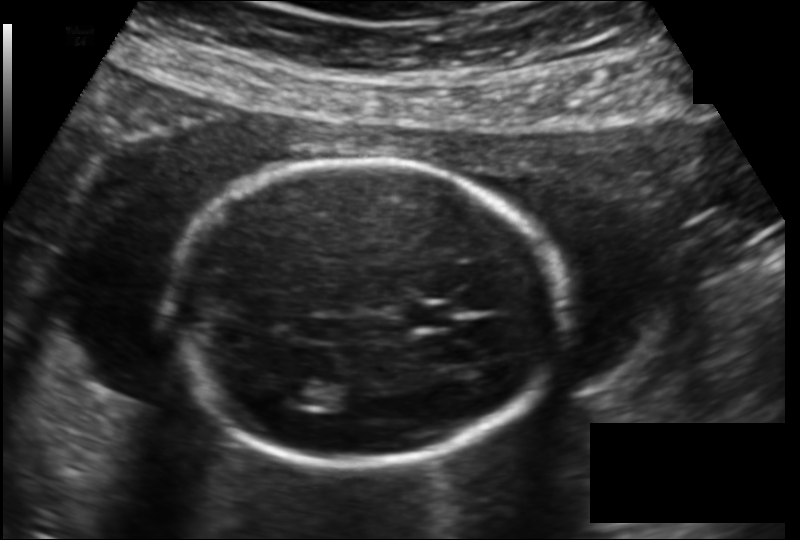
In this fetal head ultrasound, give bounding boxes for the head outline, cavum septum pellucidum (CSP), and lateral ventricle (LV), where visible. Image width: 119.1 mm.

Head: [173,162,561,462]
CSP: [408,305,452,327]
Lateral ventricle: [272,374,323,412]